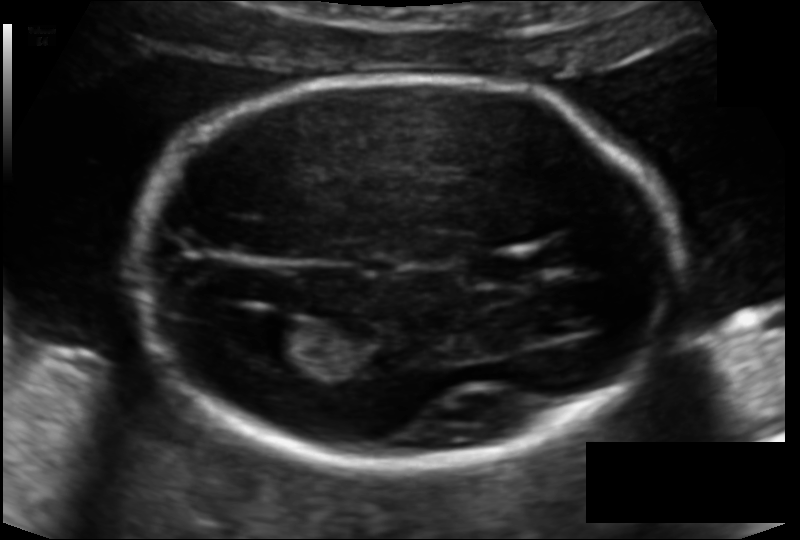
Estimate the fetal head circumference from this 2D ultrasound.

Head circumference: 176.7 mm (image width 95.2 mm).